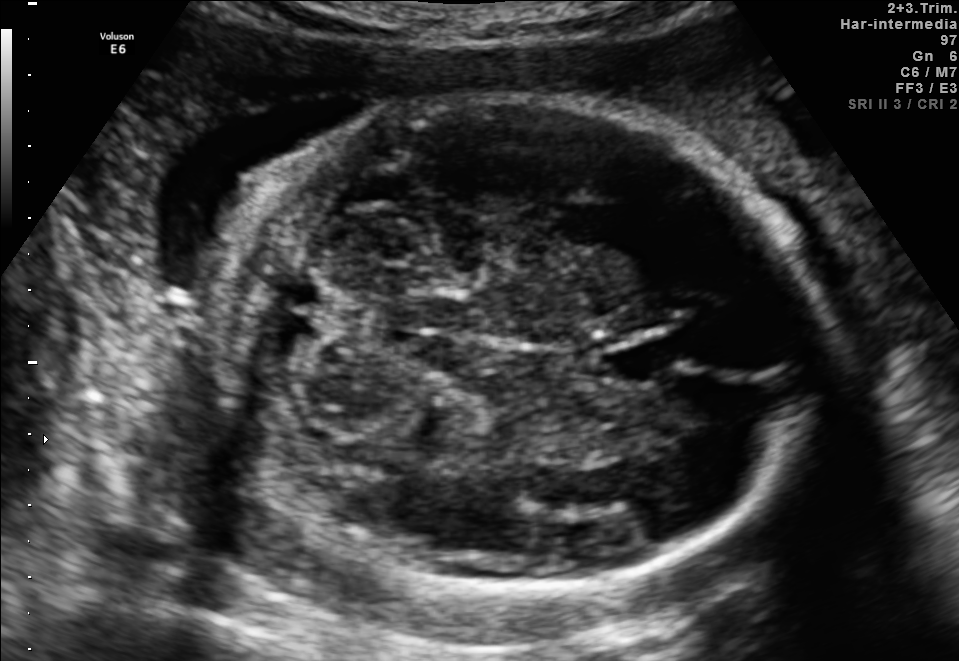
In this fetal brain, trans-cerebellum plane, give the bounding box of the cavum septum pellucidum.

[595,328,681,394]